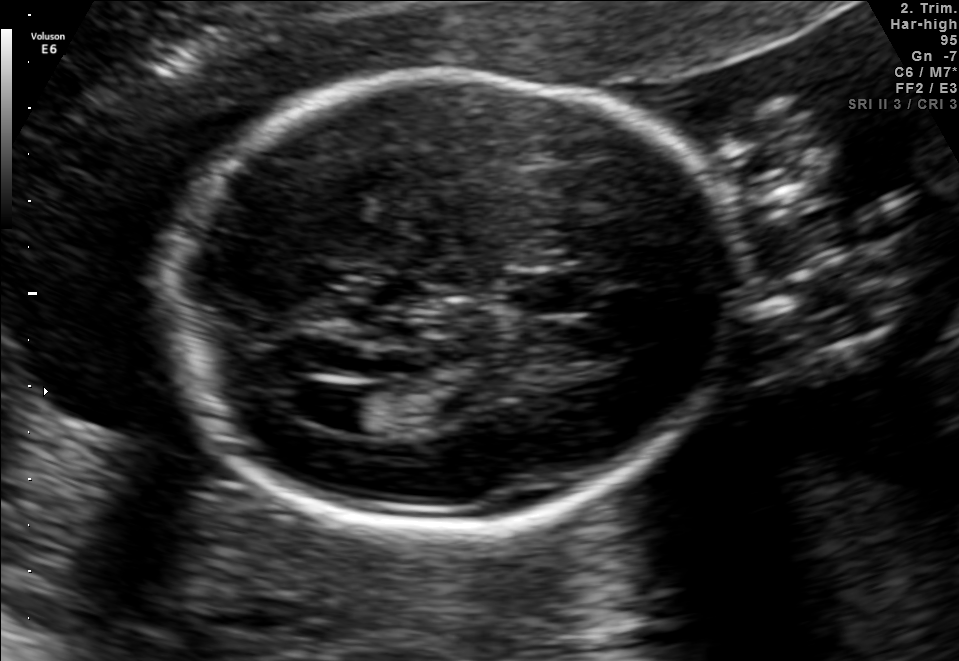
In this fetal brain, trans-ventricular plane, give bounding boxes for the head outline, cavum septum pellucidum (CSP), and lateral ventricle (LV), where visible.

Head: [157,64,754,537]
CSP: [497,267,601,321]
Lateral ventricle: [272,372,379,436]